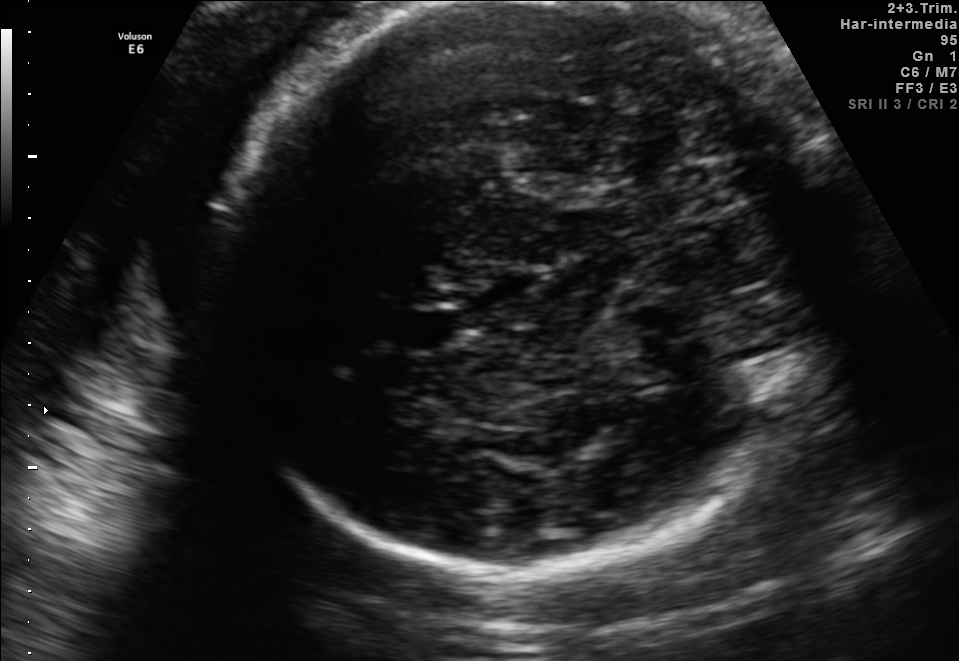
Fetal brain, trans-thalamic plane. Give [x1,y1,x2,y2] bounding boxes for each visible structure among: fetal head, CSP, LV.

Head: [214,4,845,561]
CSP: [398,307,455,352]